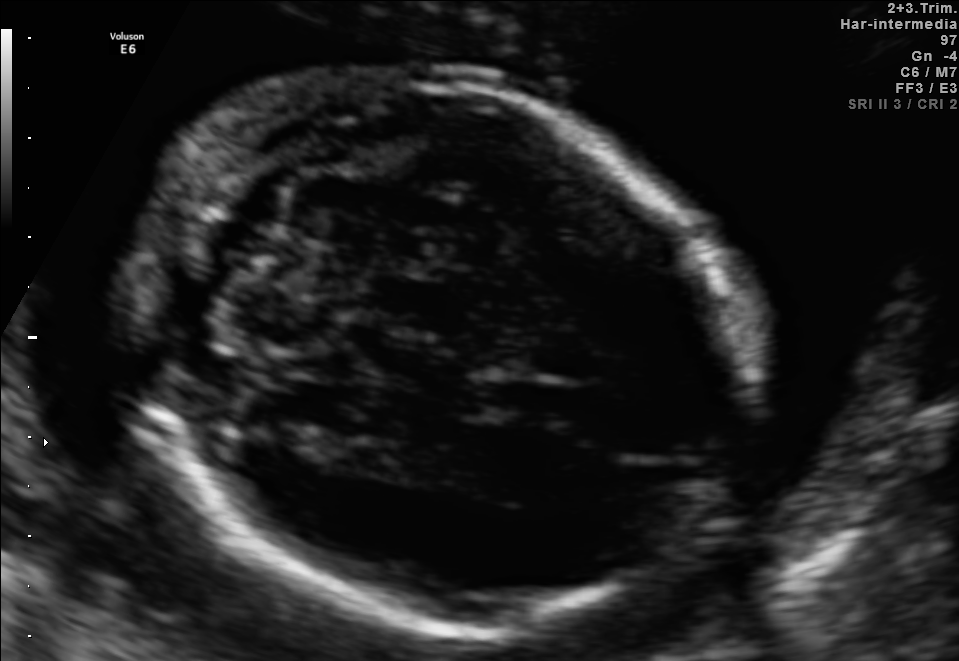
Identify the standard plane in this ultrasound image: fetal abdomen, fetal brain, fetal femur, fetal thorax, maternal cervix, or other. If it's fetal brain and one of the three standard brain planes (trans-thalamic, trans-cerebellum, trans-ventricular), name which.

Fetal brain (trans-cerebellum plane)